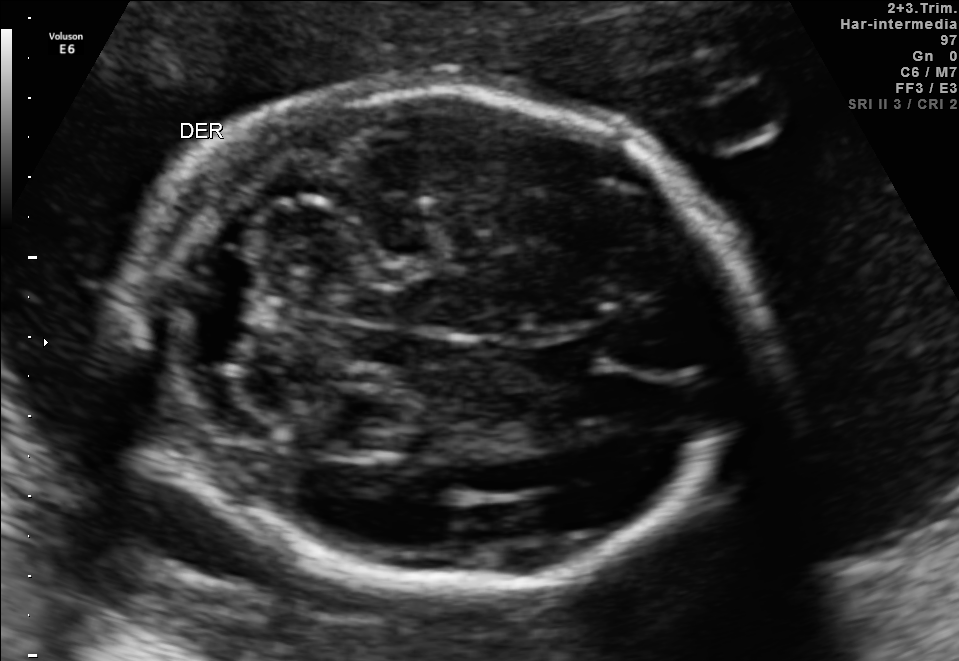
In this fetal brain, trans-cerebellum plane, give bounding boxes for the head outline, cavum septum pellucidum (CSP), and lateral ventricle (LV), where visible.

Head: [128,91,757,586]
CSP: [517,327,616,391]